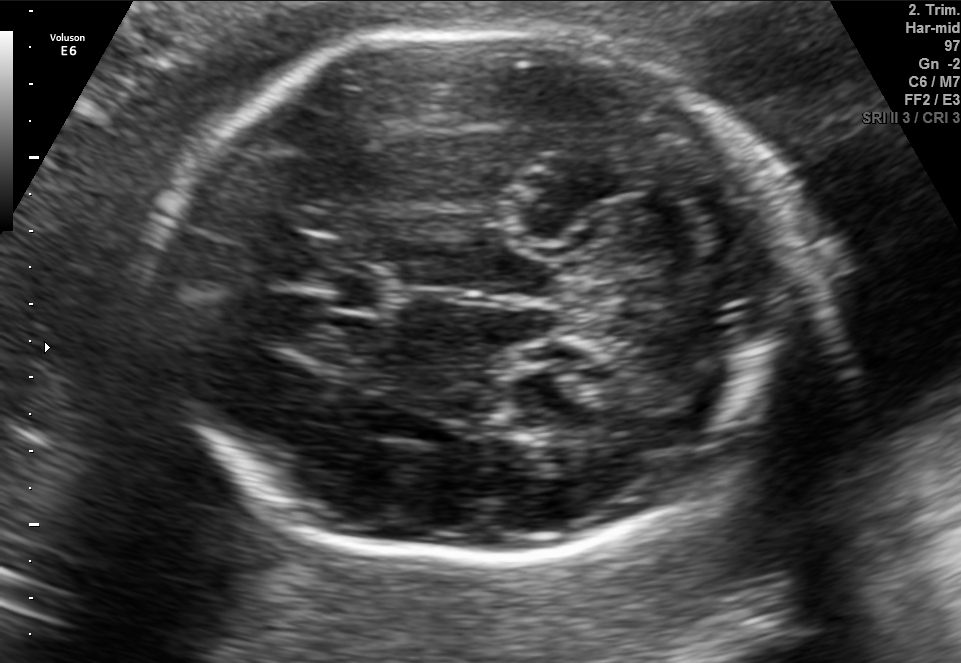
In this fetal brain, trans-cerebellum plane, give the bounding box of the cavum septum pellucidum.

[324,268,400,318]